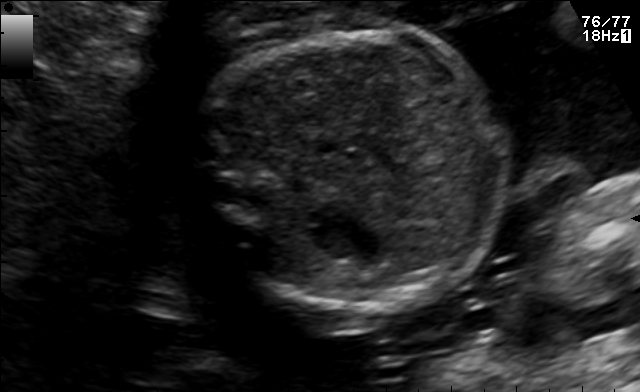
Classify this ultrasound image as one of these — fetal abdomen, fetal brain, fetal femur, fetal thorax, maternal cervix, or other. If it's fetal brain and one of the three standard brain planes (trans-thalamic, trans-cerebellum, trans-ventricular), name which.

Fetal abdomen